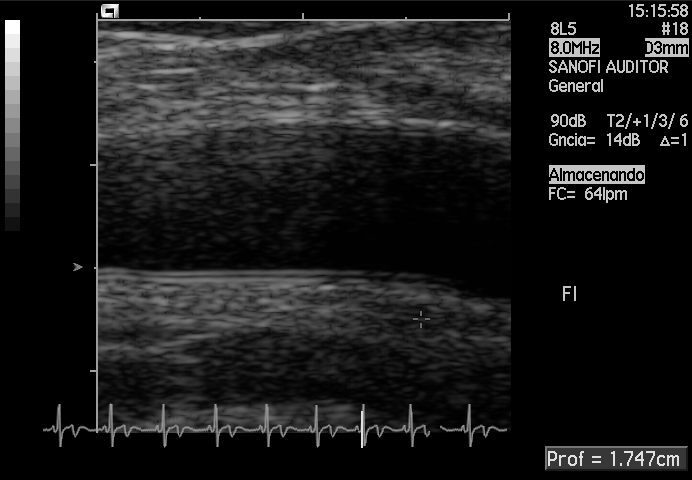
Classify this ultrasound image as one of these — fetal abdomen, fetal brain, fetal femur, fetal thorax, maternal cervix, or other. If it's fetal brain and one of the three standard brain planes (trans-thalamic, trans-cerebellum, trans-ventricular), name which.

Other